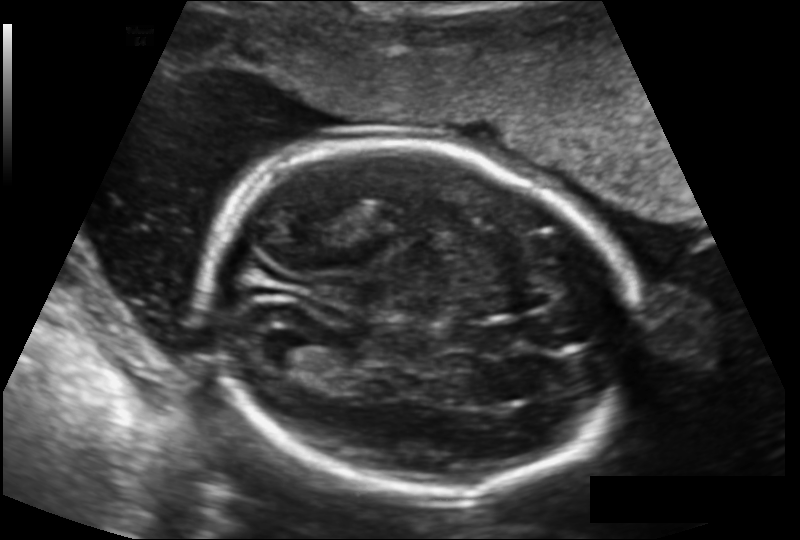
Fetal head ultrasound. Image width: 114.2 mm. Give [x1,y1,x2,y2] bounding boxes for each visible structure among: fetal head, CSP, LV.

Head: [204,141,634,495]
Lateral ventricle: [260,324,332,383]